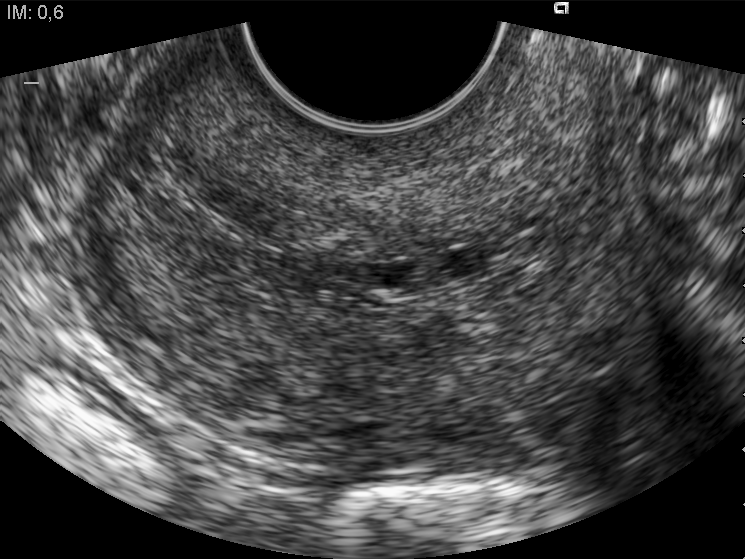
This is a 2D ultrasound frame. Does it show fetal abdomen, fetal brain, fetal femur, fetal thorax, maternal cervix, or other? If it's fetal brain and one of the three standard brain planes (trans-thalamic, trans-cerebellum, trans-ventricular), name which.

Maternal cervix